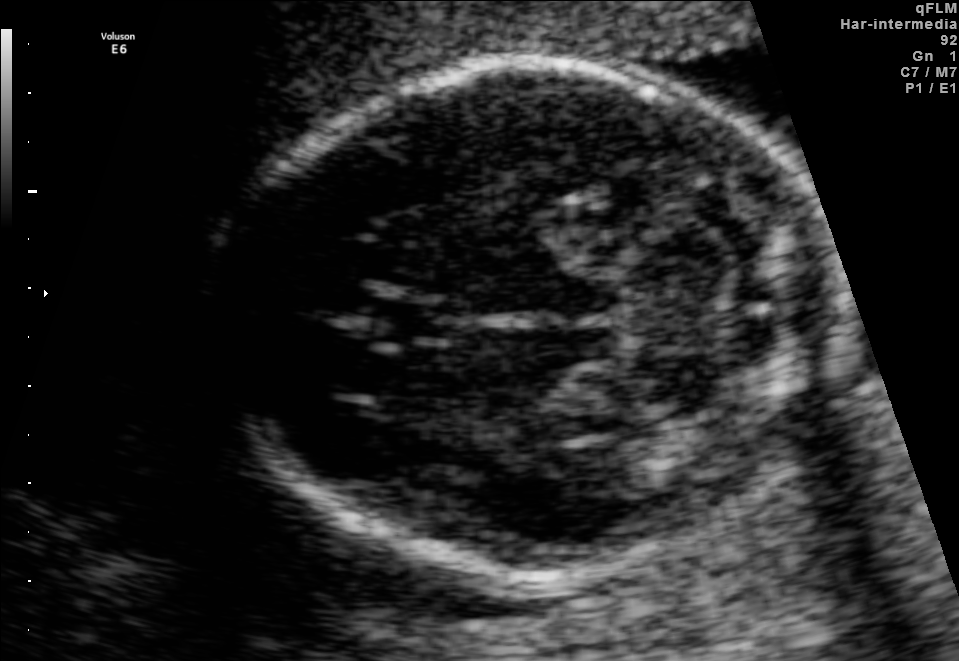
Fetal brain, trans-cerebellum plane. Locate the fetal head and, if visible, the cavum septum pellucidum (CSP) and lateral ventricle (LV). Give bounding boxes as [x1,y1,x2,y2].

Head: [229,64,838,575]
CSP: [371,297,452,345]